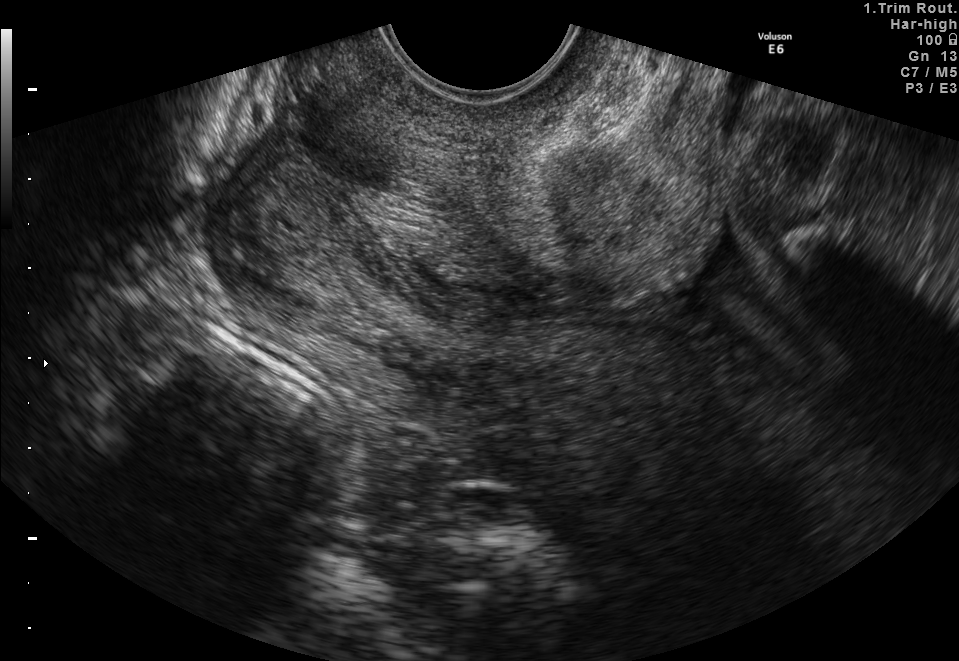
Classify this ultrasound image as one of these — fetal abdomen, fetal brain, fetal femur, fetal thorax, maternal cervix, or other. If it's fetal brain and one of the three standard brain planes (trans-thalamic, trans-cerebellum, trans-ventricular), name which.

Maternal cervix